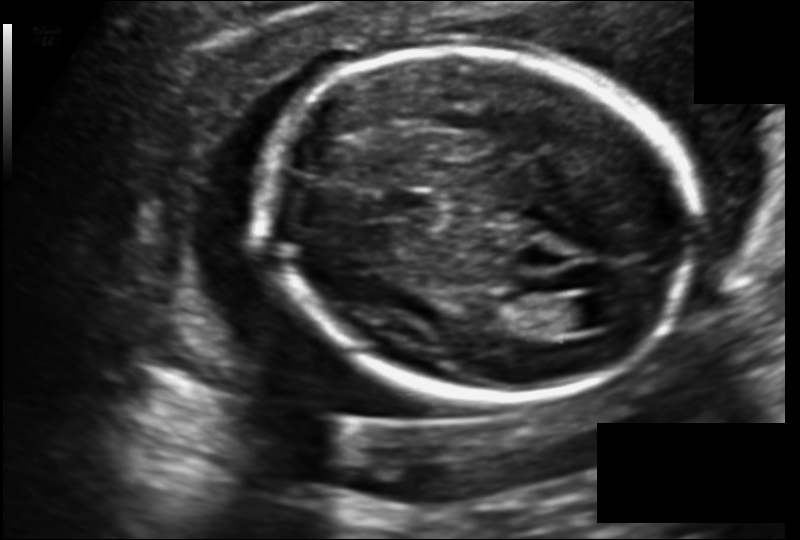
In this fetal head ultrasound, give the bounding box of the lateral ventricle. Image width: 111.6 mm.

[544,294,605,336]